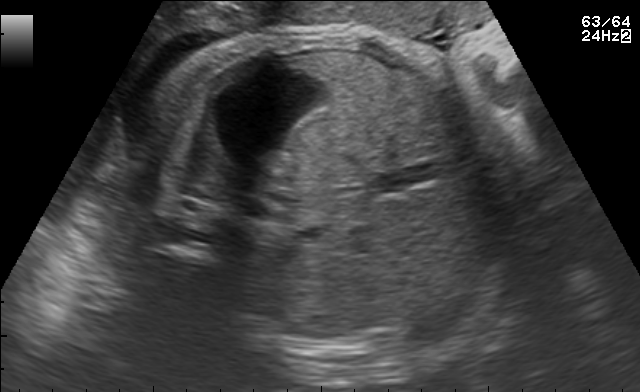
Identify the standard plane in this ultrasound image: fetal abdomen, fetal brain, fetal femur, fetal thorax, maternal cervix, or other. If it's fetal brain and one of the three standard brain planes (trans-thalamic, trans-cerebellum, trans-ventricular), name which.

Fetal abdomen